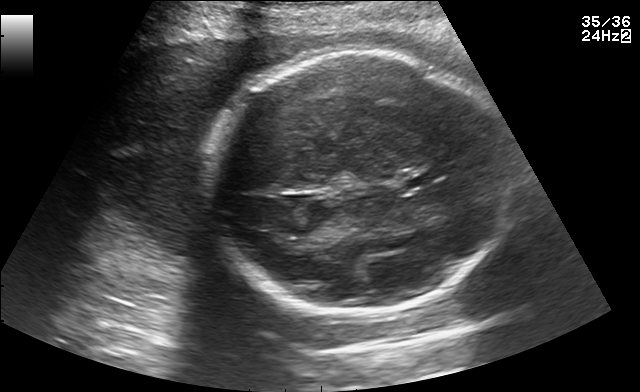
Fetal brain, trans-thalamic plane. Give [x1,y1,x2,y2] bounding boxes for each visible structure among: fetal head, CSP, LV.

Head: [206,49,509,312]
CSP: [404,167,442,191]